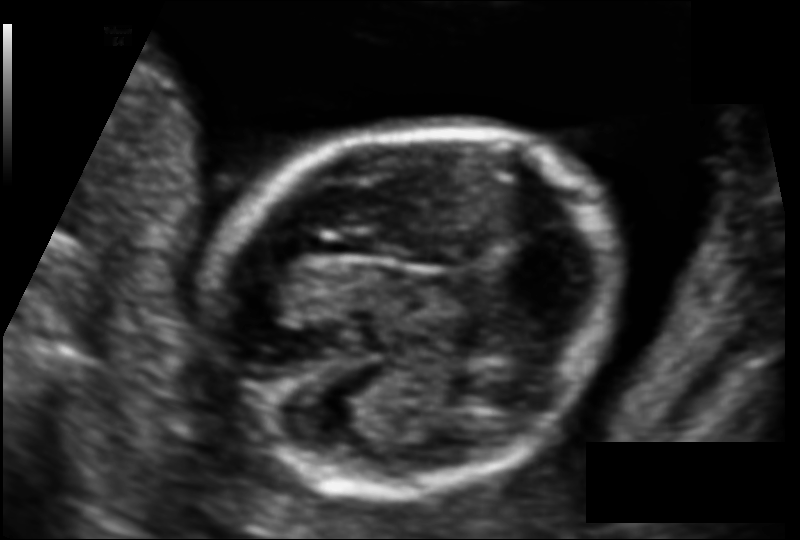
Fetal head ultrasound. Image width: 79.2 mm. Locate the fetal head.

Head: [206,124,621,491]